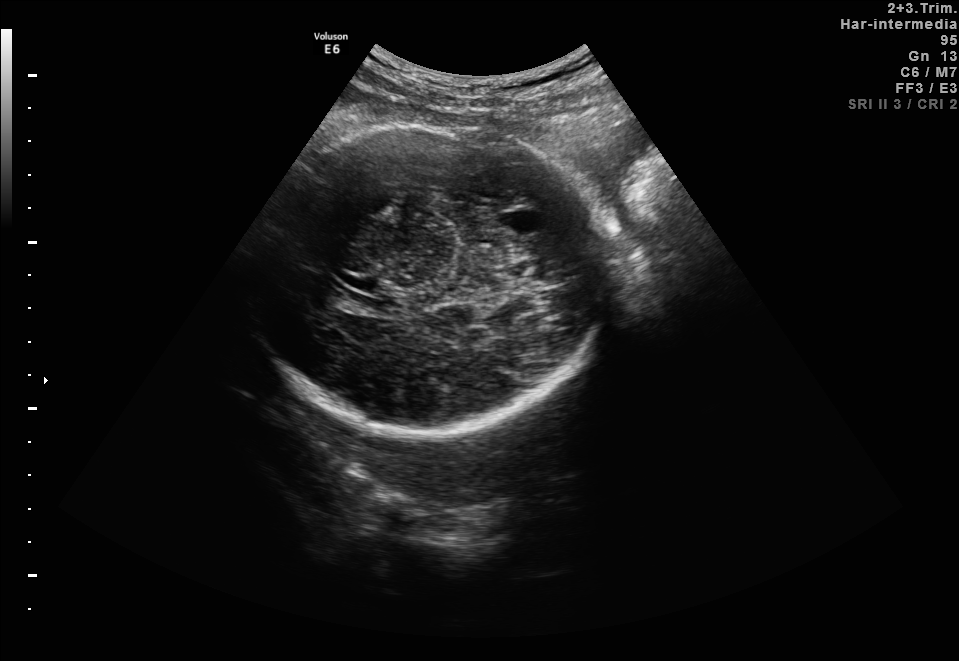
In this fetal brain, trans-thalamic plane, give the bounding box of the fetal head.

[246,125,603,436]